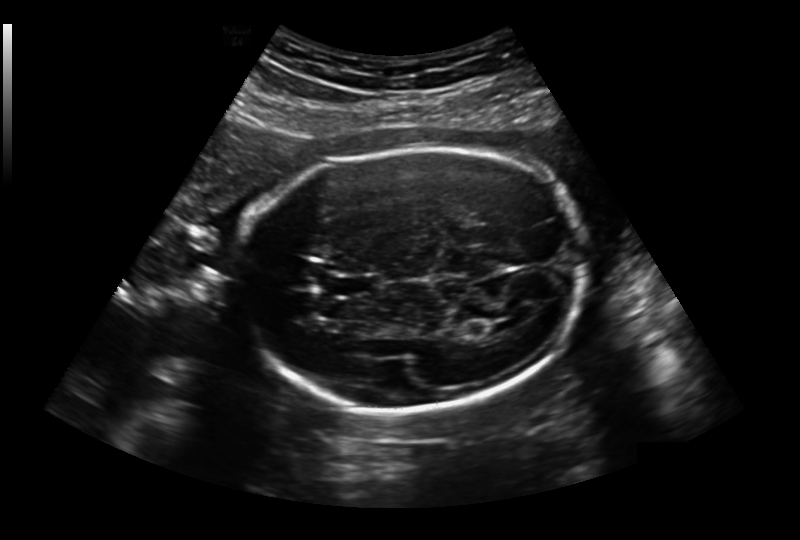
Fetal head ultrasound. Image width: 188.7 mm. Locate the fetal head and, if visible, the cavum septum pellucidum (CSP) and lateral ventricle (LV). Give bounding boxes as [x1,y1,x2,y2].

Head: [239,150,586,410]
CSP: [333,273,376,296]
Lateral ventricle: [490,315,520,335]